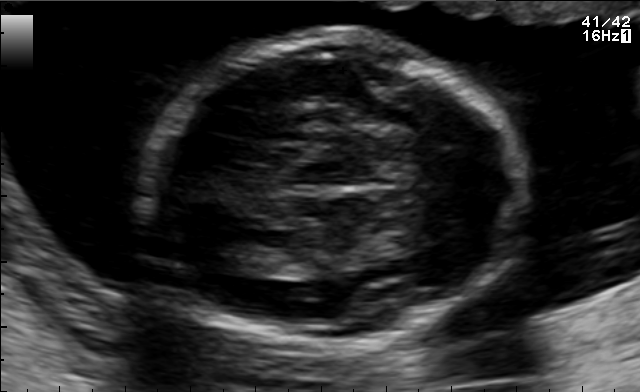
Fetal brain, trans-thalamic plane. Locate the fetal head and, if visible, the cavum septum pellucidum (CSP) and lateral ventricle (LV). Give bounding boxes as [x1,y1,x2,y2].

Head: [136,35,529,351]